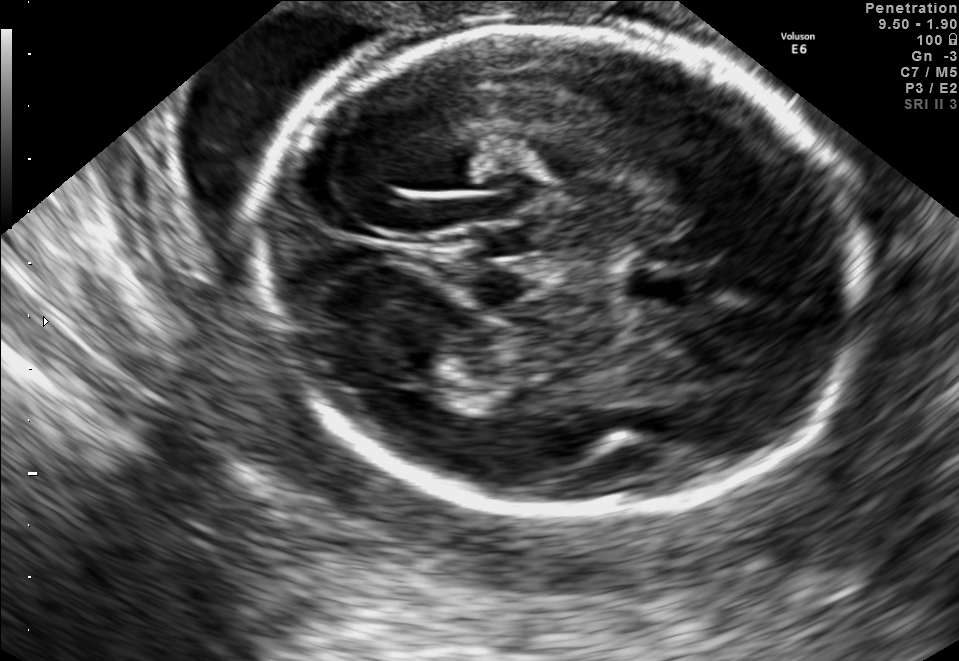
In this fetal brain, trans-thalamic plane, give bounding boxes for the head outline, cavum septum pellucidum (CSP), and lateral ventricle (LV), where visible.

Head: [258,23,861,512]
CSP: [627,267,691,306]
Lateral ventricle: [386,359,470,413]